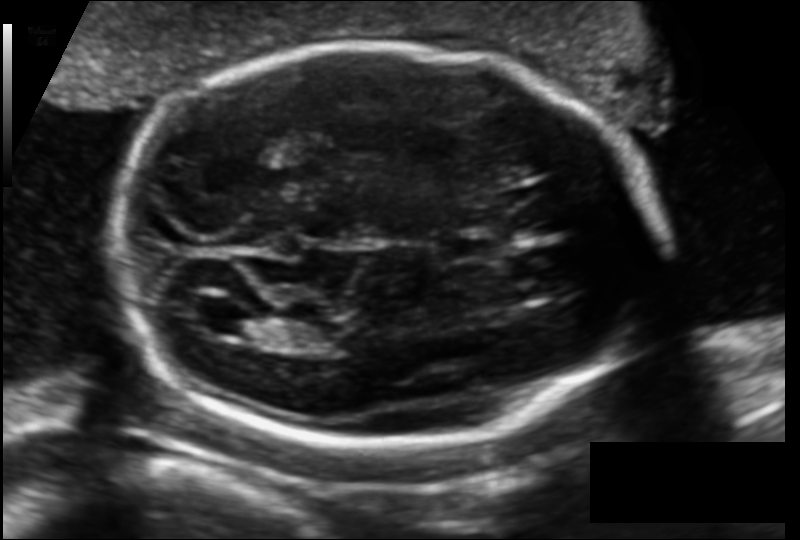
What is the fetal head circumference? Image width is 103.4 mm.

198.6 mm